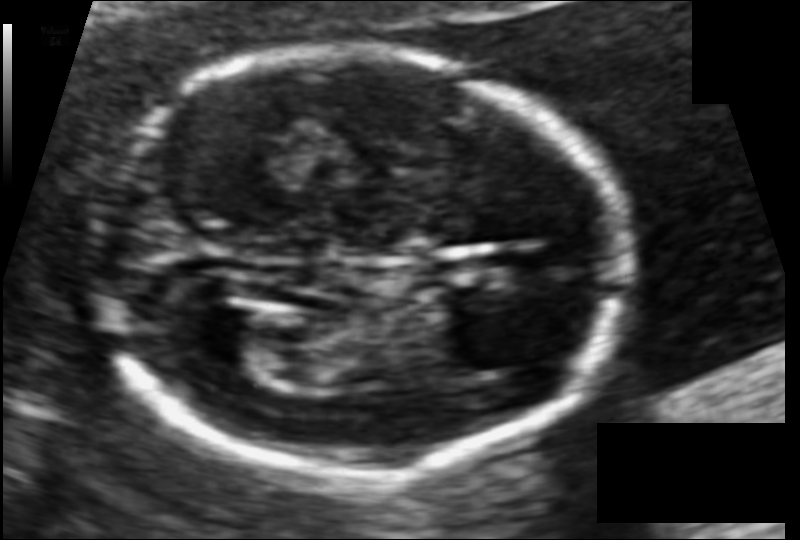
Fetal head ultrasound. Image width: 69.9 mm. Where is the fetal head?

Head bounding box: [96,49,619,475]